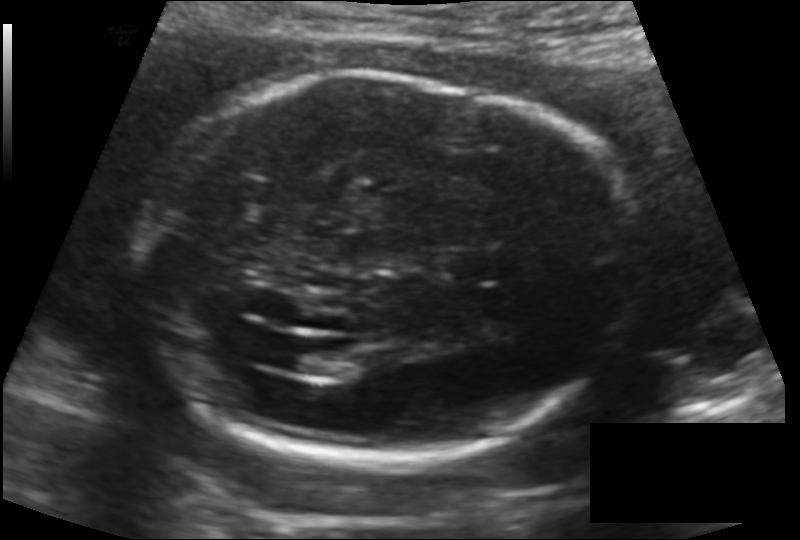
Fetal head ultrasound. Image width: 117.5 mm. Locate the fetal head.

Head: [143,76,627,462]